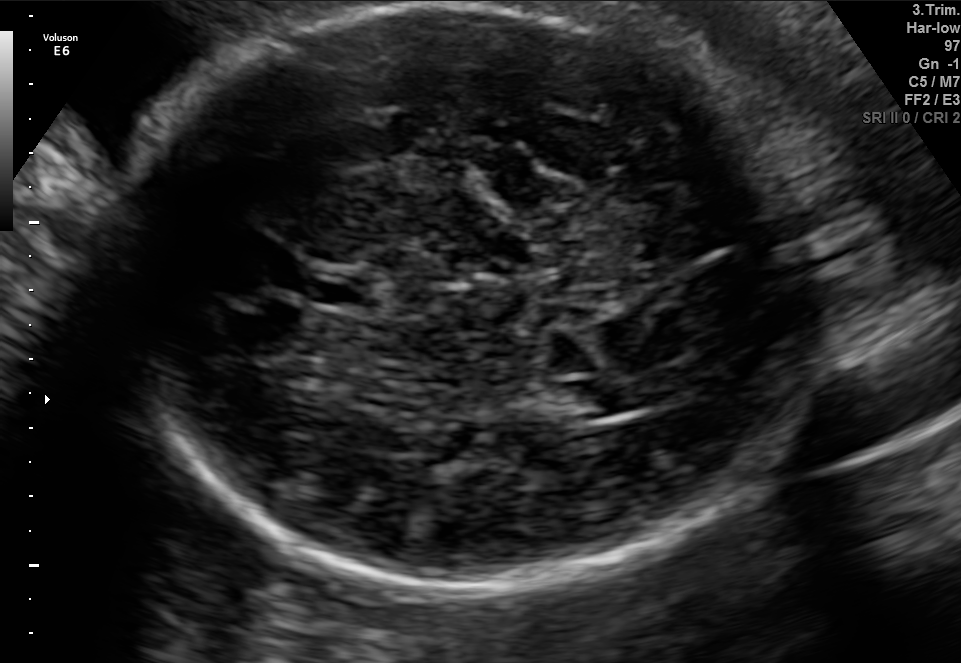
Fetal brain, trans-ventricular plane. Where is the lateral ventricle?

Lateral ventricle bounding box: [565,368,656,422]